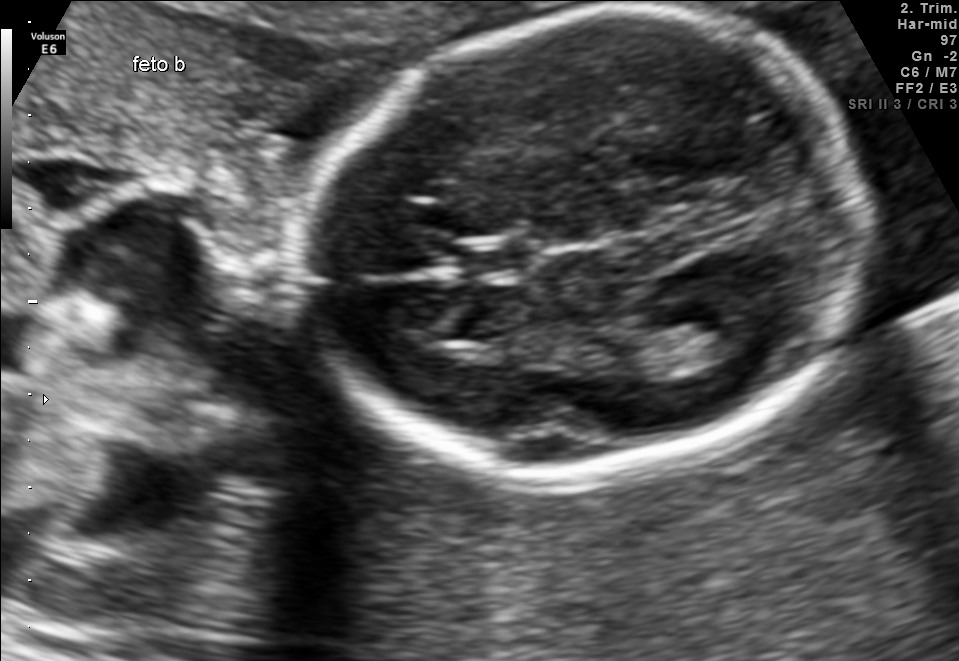
In this fetal brain, trans-thalamic plane, give the bounding box of the lateral ventricle.

[668,306,758,374]